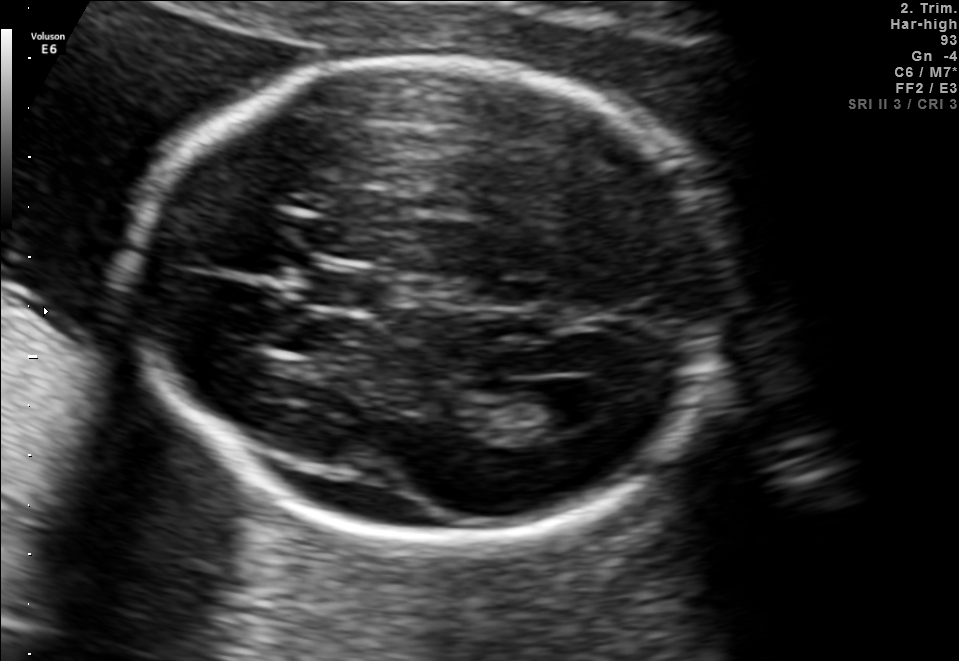
Fetal brain, trans-ventricular plane. Locate the lateral ventricle.

Lateral ventricle: [542,376,621,430]